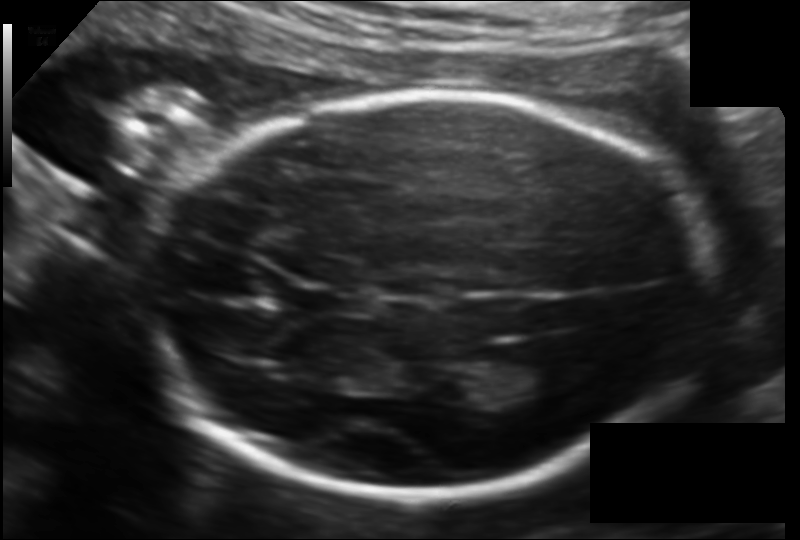
Estimate the fetal head circumference from this 2D ultrasound.

Head circumference: 200.5 mm (image width 103.8 mm).